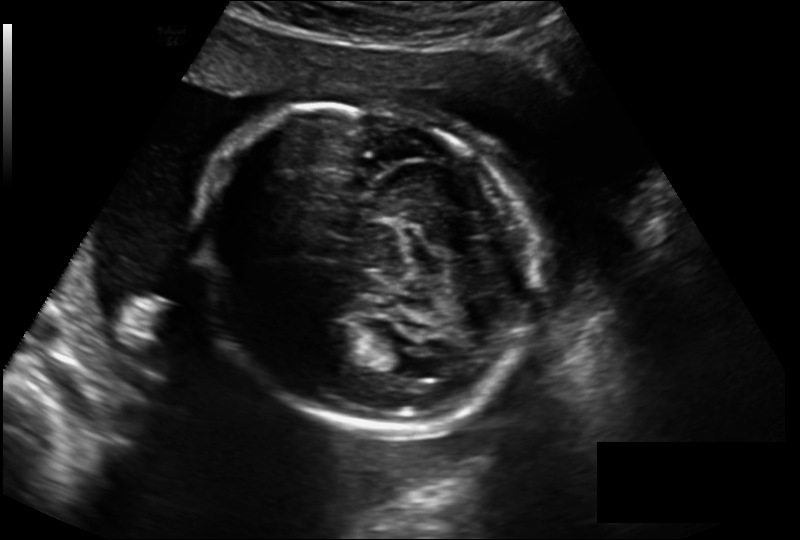
Fetal head ultrasound. Image width: 168.7 mm. Where is the fetal head?

Head bounding box: [196,104,537,433]